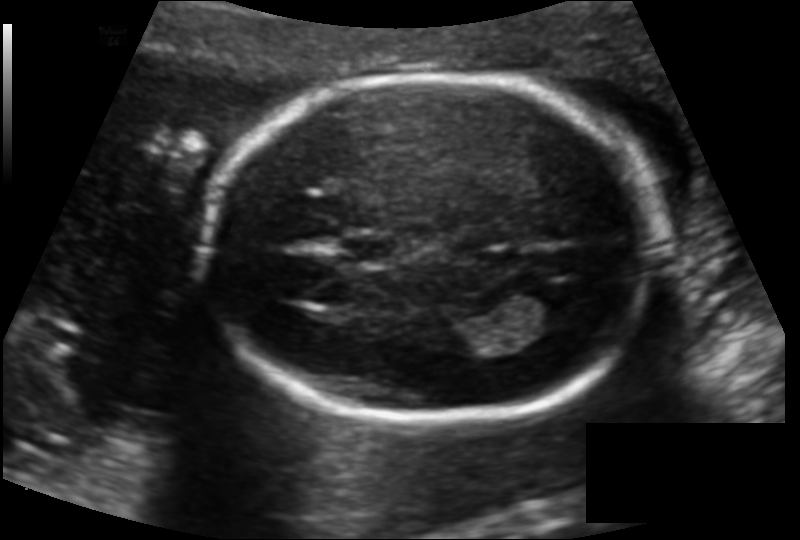
In this fetal head ultrasound, give the bounding box of the lateral ventricle. Image width: 104.1 mm.

[517,270,595,336]